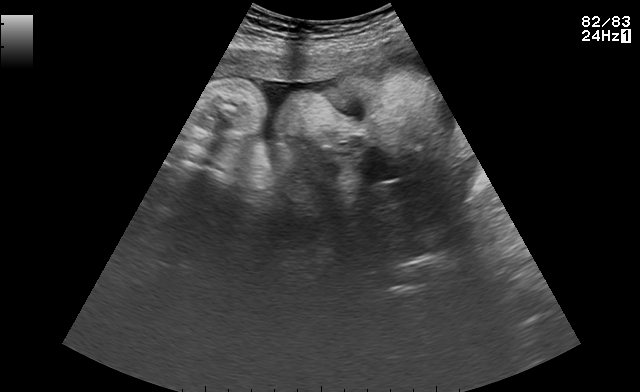
Identify the standard plane in this ultrasound image: fetal abdomen, fetal brain, fetal femur, fetal thorax, maternal cervix, or other. If it's fetal brain and one of the three standard brain planes (trans-thalamic, trans-cerebellum, trans-ventricular), name which.

Other